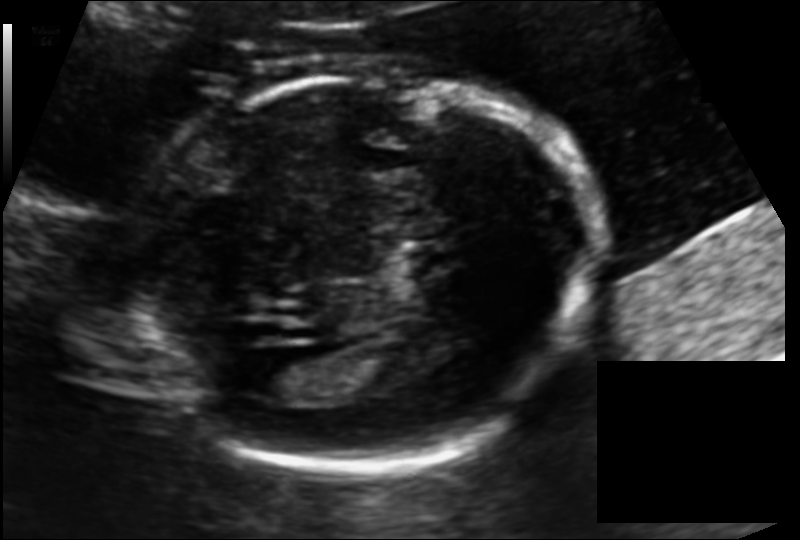
Fetal head ultrasound. Image width: 99.9 mm. Where is the fetal head?

Head bounding box: [122,74,596,468]